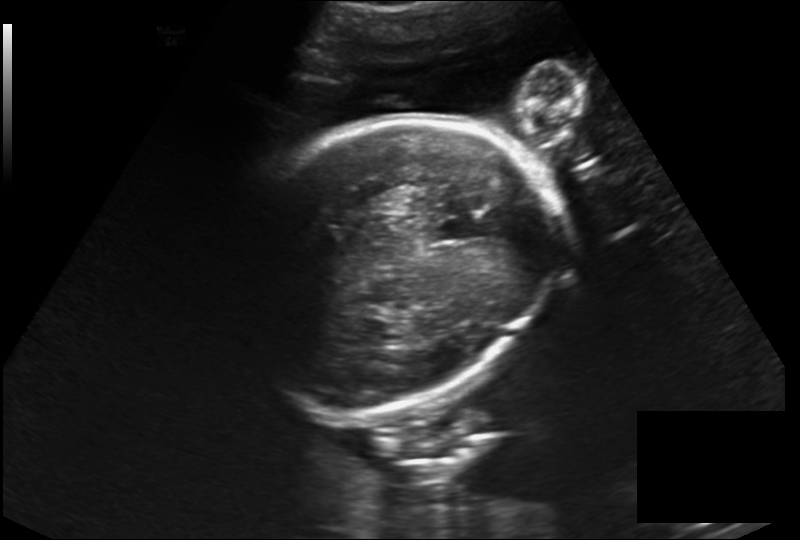
Fetal head ultrasound. Image width: 184.3 mm. Give [x1,y1,x2,y2] bounding boxes for each visible structure among: fetal head, CSP, LV.

Head: [228,118,549,413]